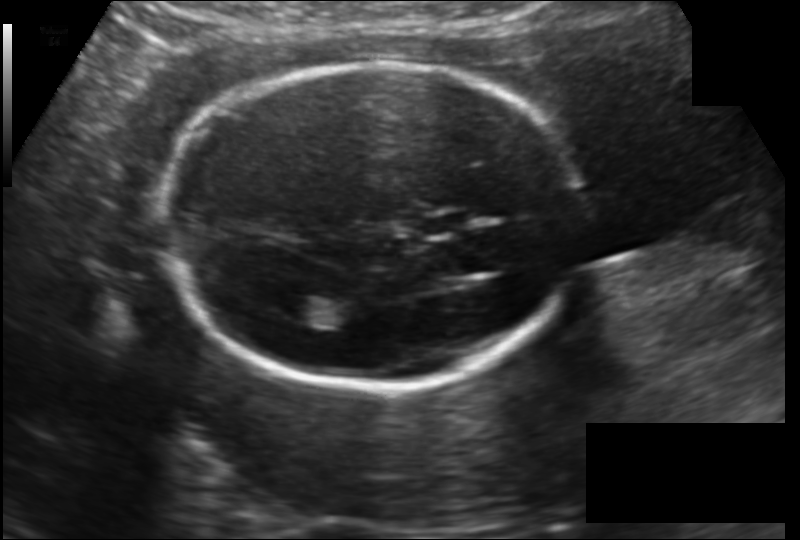
In this fetal head ultrasound, give bounding boxes for the head outline, cavum septum pellucidum (CSP), and lateral ventricle (LV), where visible. Image width: 118.1 mm.

Head: [164,62,584,390]
CSP: [413,206,475,243]
Lateral ventricle: [276,293,323,326]